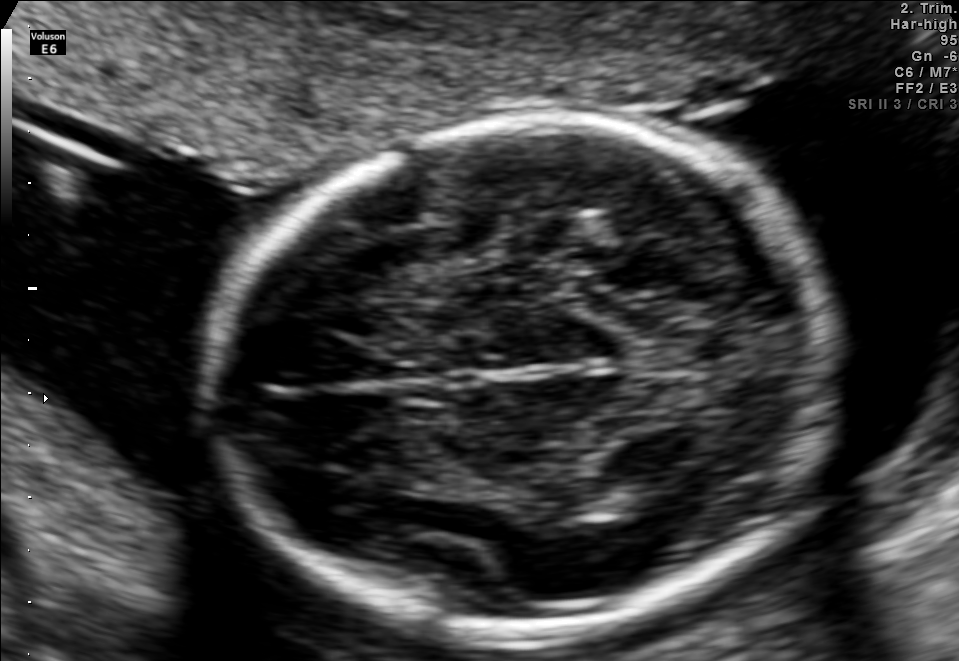
Fetal brain, trans-thalamic plane. Locate the fetal head.

Head: [211,118,830,633]